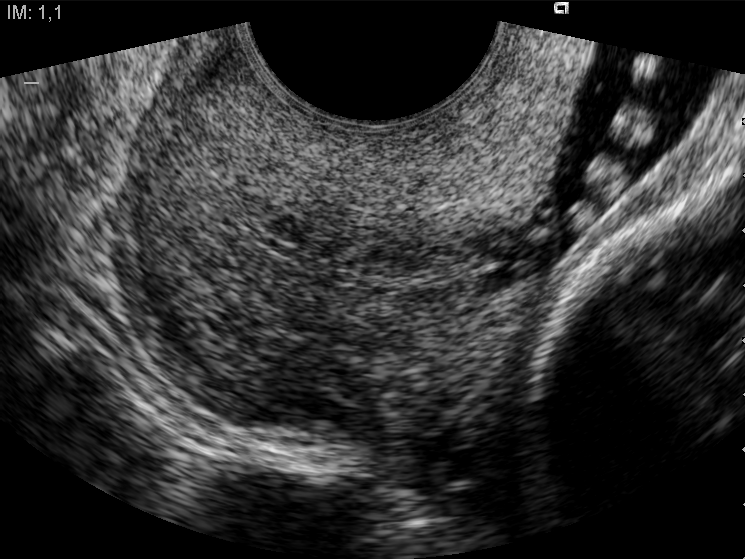
Identify the standard plane in this ultrasound image: fetal abdomen, fetal brain, fetal femur, fetal thorax, maternal cervix, or other. If it's fetal brain and one of the three standard brain planes (trans-thalamic, trans-cerebellum, trans-ventricular), name which.

Maternal cervix